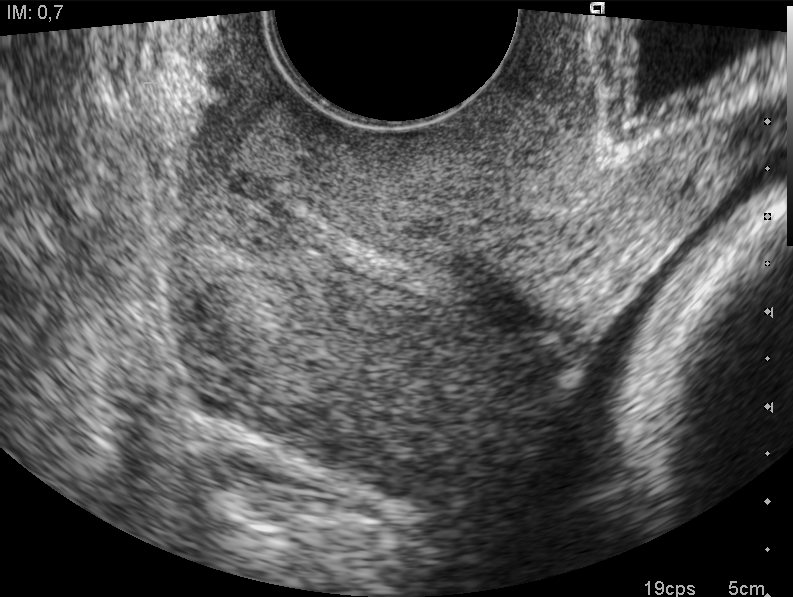
Which standard ultrasound plane is shown: fetal abdomen, fetal brain, fetal femur, fetal thorax, maternal cervix, or other? If it's fetal brain and one of the three standard brain planes (trans-thalamic, trans-cerebellum, trans-ventricular), name which.

Maternal cervix